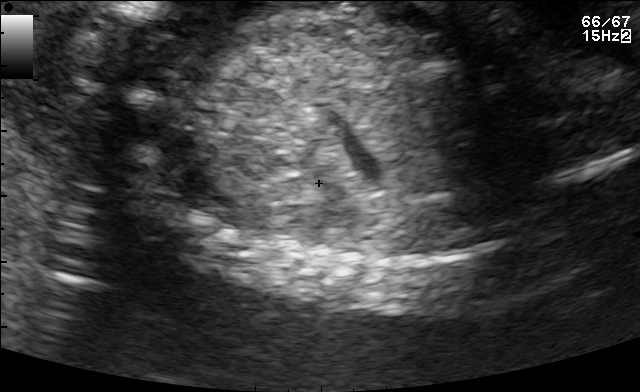
Identify the standard plane in this ultrasound image: fetal abdomen, fetal brain, fetal femur, fetal thorax, maternal cervix, or other. If it's fetal brain and one of the three standard brain planes (trans-thalamic, trans-cerebellum, trans-ventricular), name which.

Other